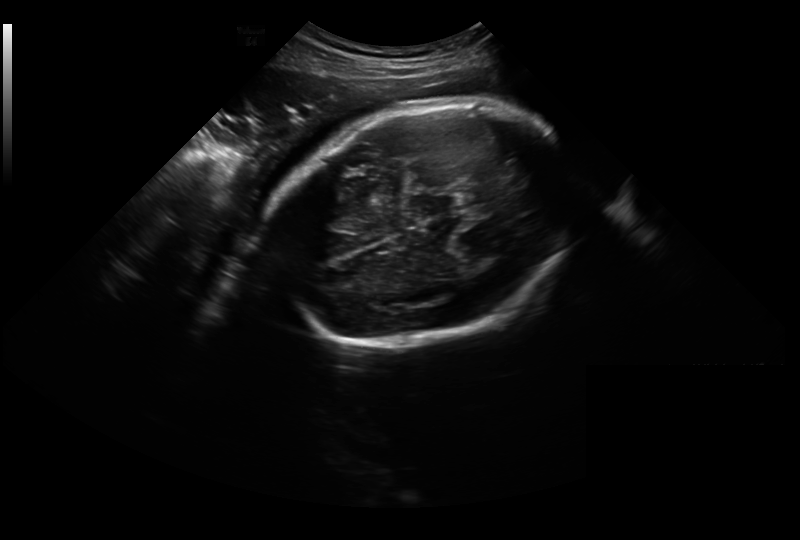
Fetal head ultrasound. Image width: 261.1 mm. Where is the fetal head?

Head bounding box: [269,102,573,346]